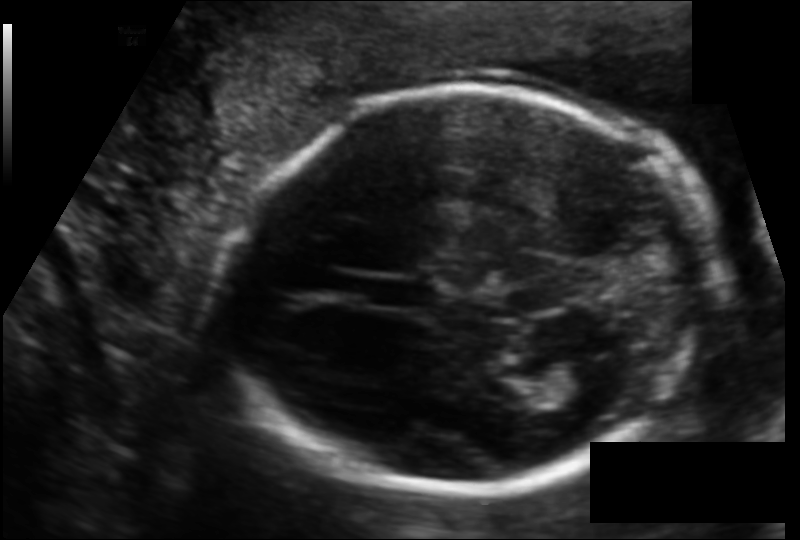
Fetal head ultrasound. Image width: 95.3 mm. Locate the lateral ventricle.

Lateral ventricle: [527,347,624,417]